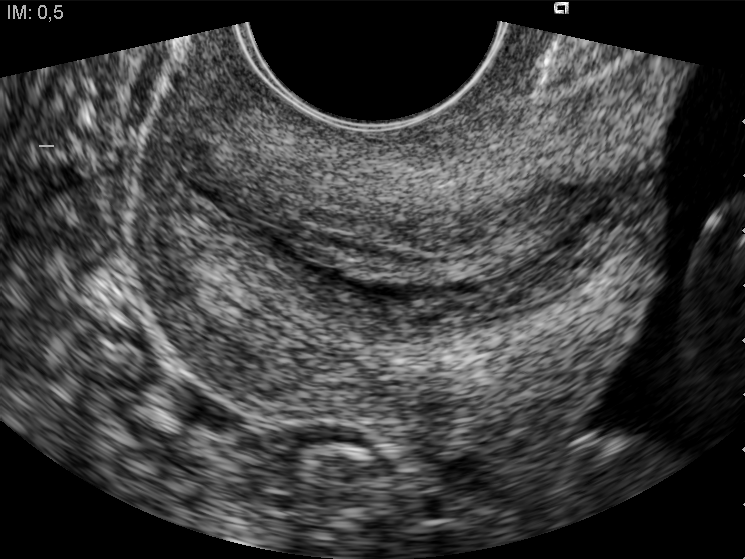
Identify the standard plane in this ultrasound image: fetal abdomen, fetal brain, fetal femur, fetal thorax, maternal cervix, or other. If it's fetal brain and one of the three standard brain planes (trans-thalamic, trans-cerebellum, trans-ventricular), name which.

Maternal cervix